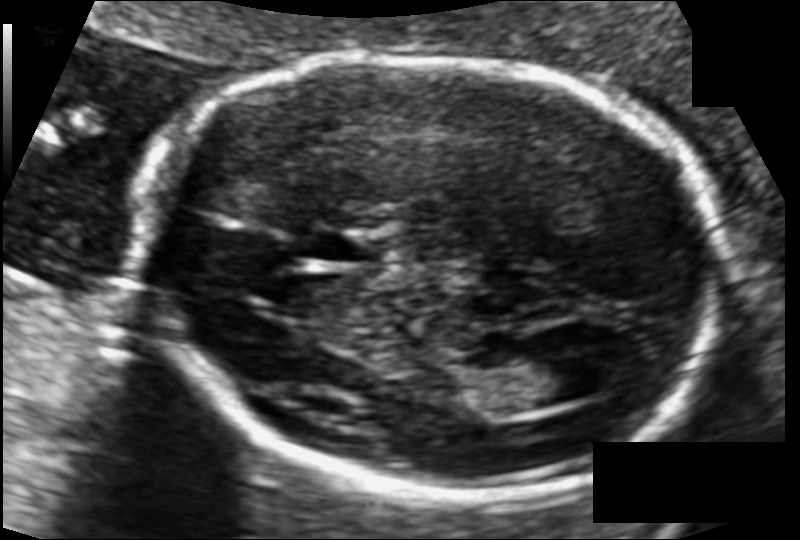
Fetal head ultrasound. Image width: 81.0 mm. Locate the lateral ventricle.

Lateral ventricle: [491,339,593,417]